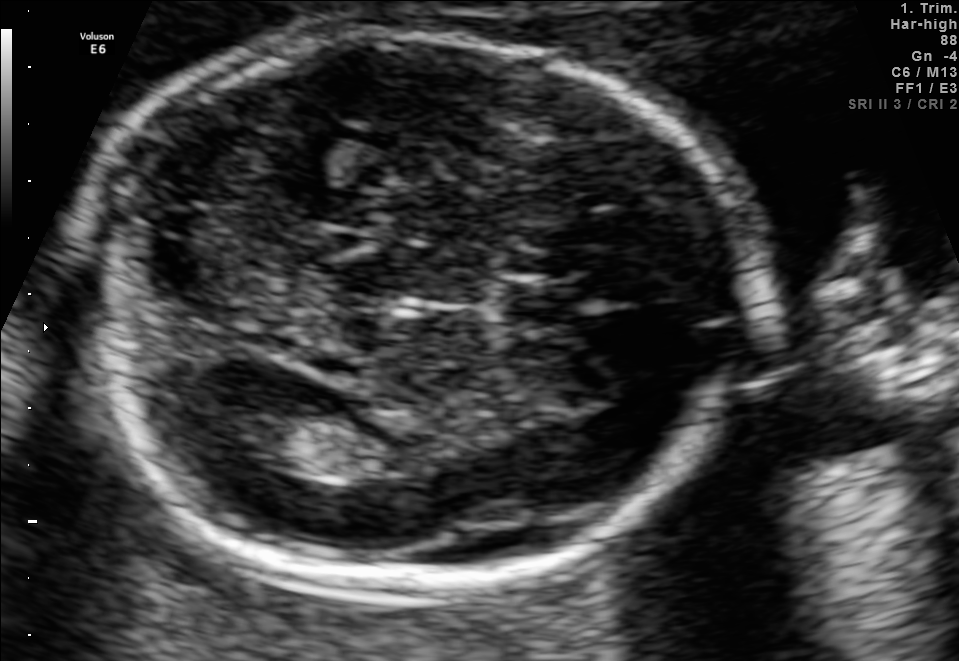
Fetal brain, trans-ventricular plane. Give [x1,y1,x2,y2] bounding boxes for each visible structure among: fetal head, CSP, LV.

Head: [63,25,766,604]
CSP: [508,285,595,324]
Lateral ventricle: [216,389,324,473]